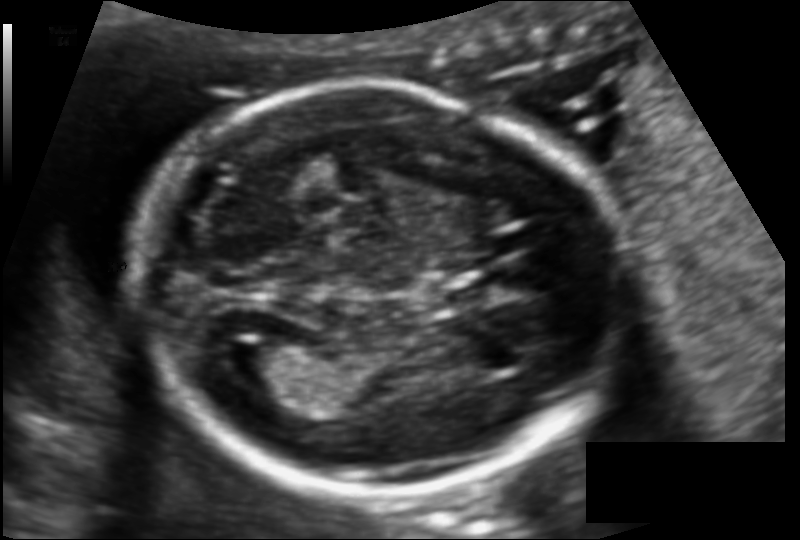
In this fetal head ultrasound, give the bounding box of the fetal head. Image width: 89.5 mm.

[134,90,614,494]